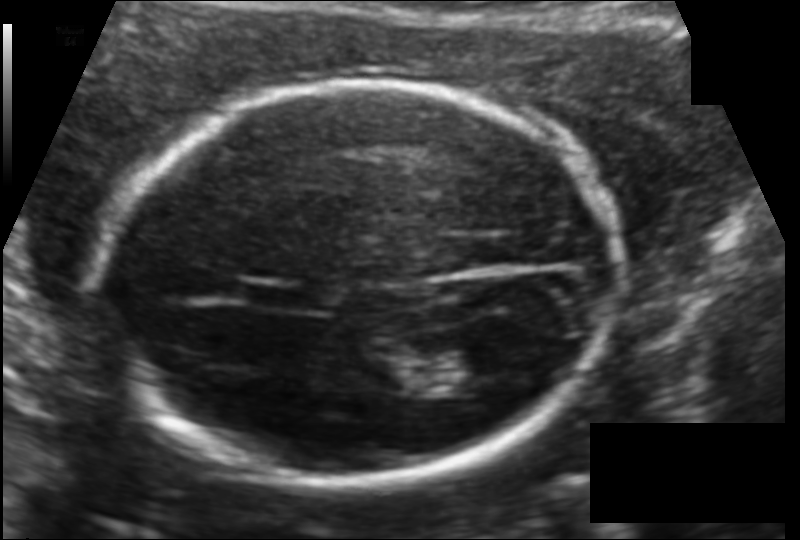
Fetal head ultrasound. Image width: 96.7 mm. Give [x1,y1,x2,y2] bounding boxes for each visible structure among: fetal head, CSP, LV.

Head: [104,83,624,480]
CSP: [244,277,316,314]
Lateral ventricle: [438,348,511,395]